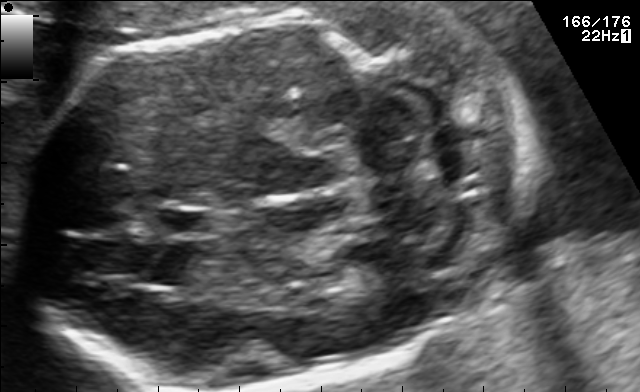
Fetal brain, trans-cerebellum plane. Locate the fetal head and, if visible, the cavum septum pellucidum (CSP) and lateral ventricle (LV). Give bounding boxes as [x1,y1,x2,y2].

Head: [18,5,539,388]
CSP: [152,207,220,237]